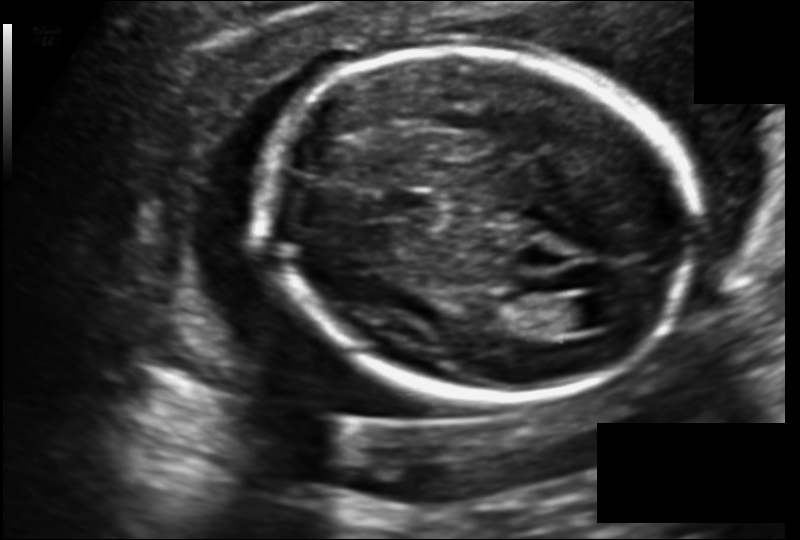
What is the fetal head circumference? Image width is 111.6 mm.

176.6 mm